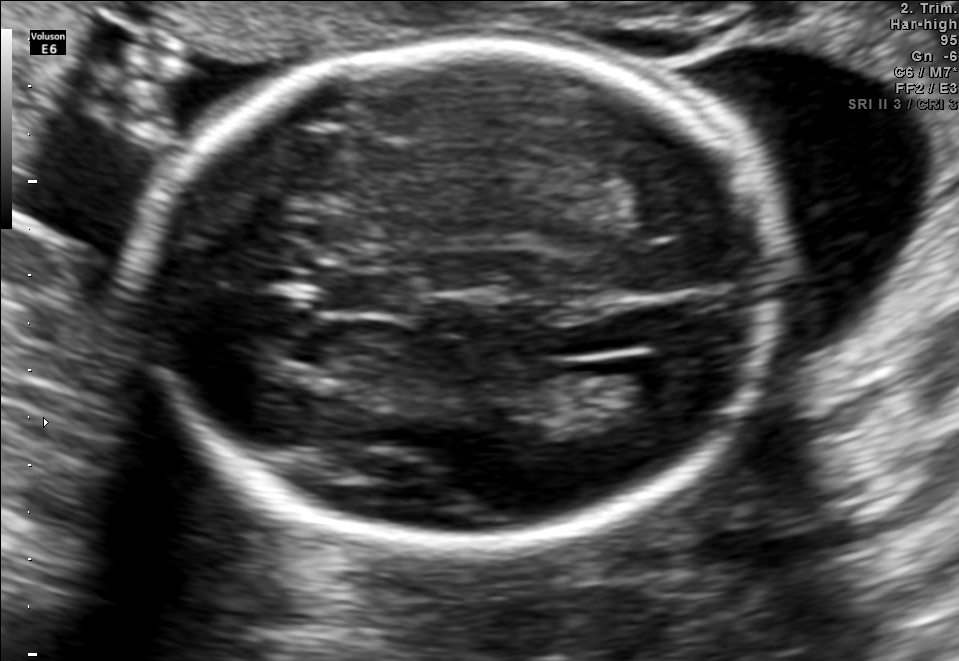
Fetal brain, trans-ventricular plane. Locate the lateral ventricle.

Lateral ventricle: [618,355,708,414]